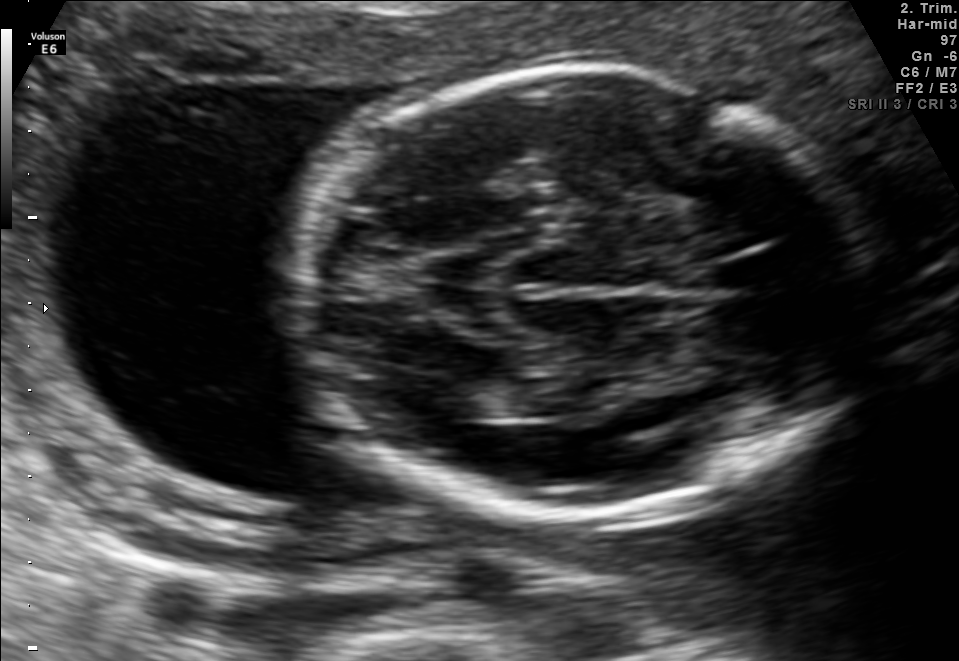
Fetal brain, trans-thalamic plane. Locate the fetal head and, if visible, the cavum septum pellucidum (CSP) and lateral ventricle (LV). Give bounding boxes as [x1,y1,x2,y2].

Head: [298,69,867,516]
Lateral ventricle: [424,375,520,424]